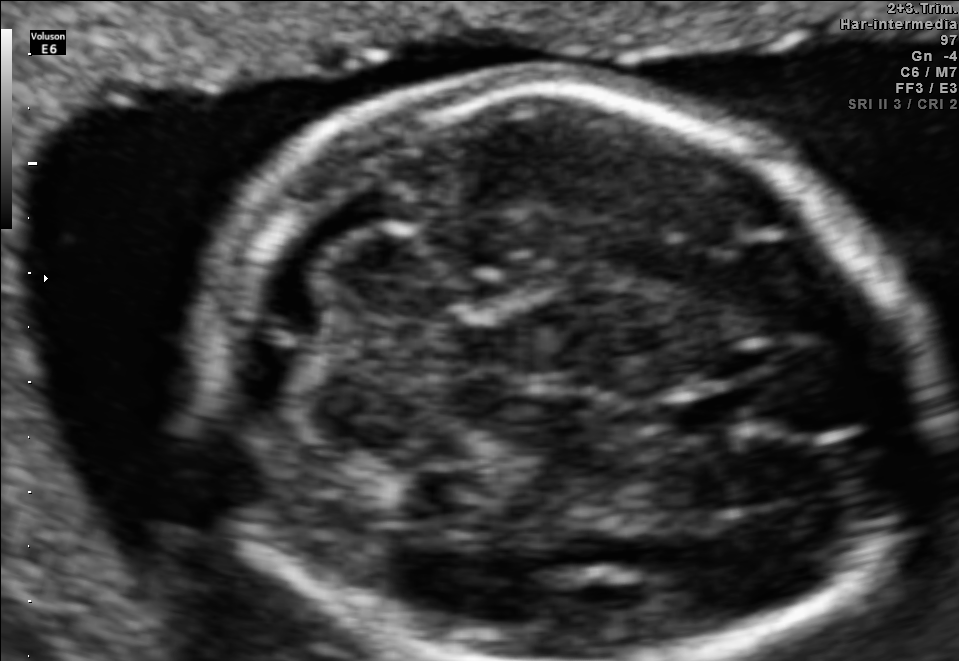
Fetal brain, trans-cerebellum plane. Locate the cavum septum pellucidum.

CSP: [666,381,770,447]